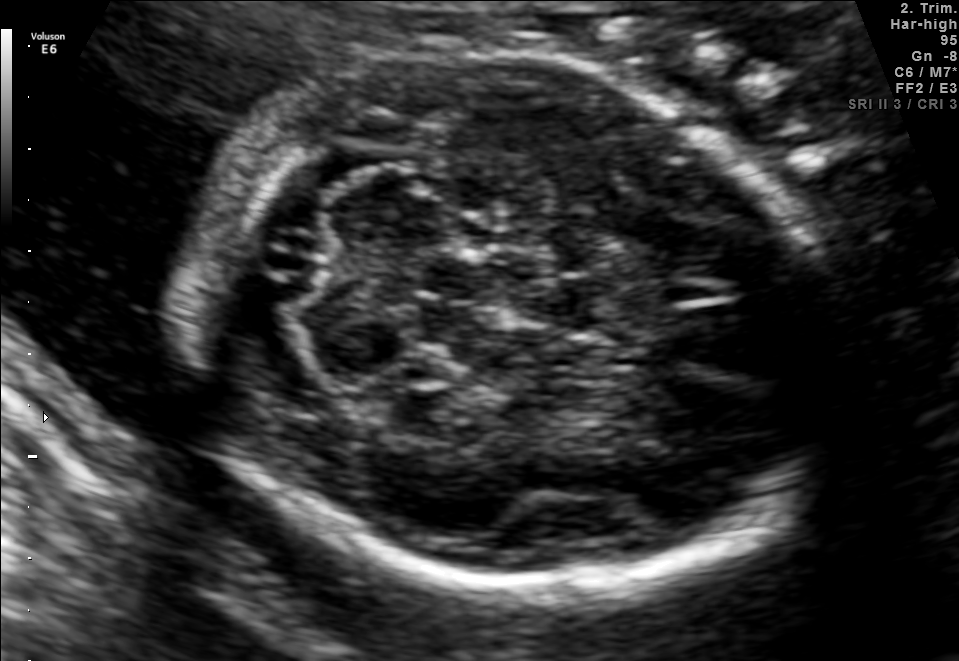
Fetal brain, trans-cerebellum plane. Locate the fetal head and, if visible, the cavum septum pellucidum (CSP) and lateral ventricle (LV). Give bounding boxes as [x1,y1,x2,y2].

Head: [187,59,834,592]